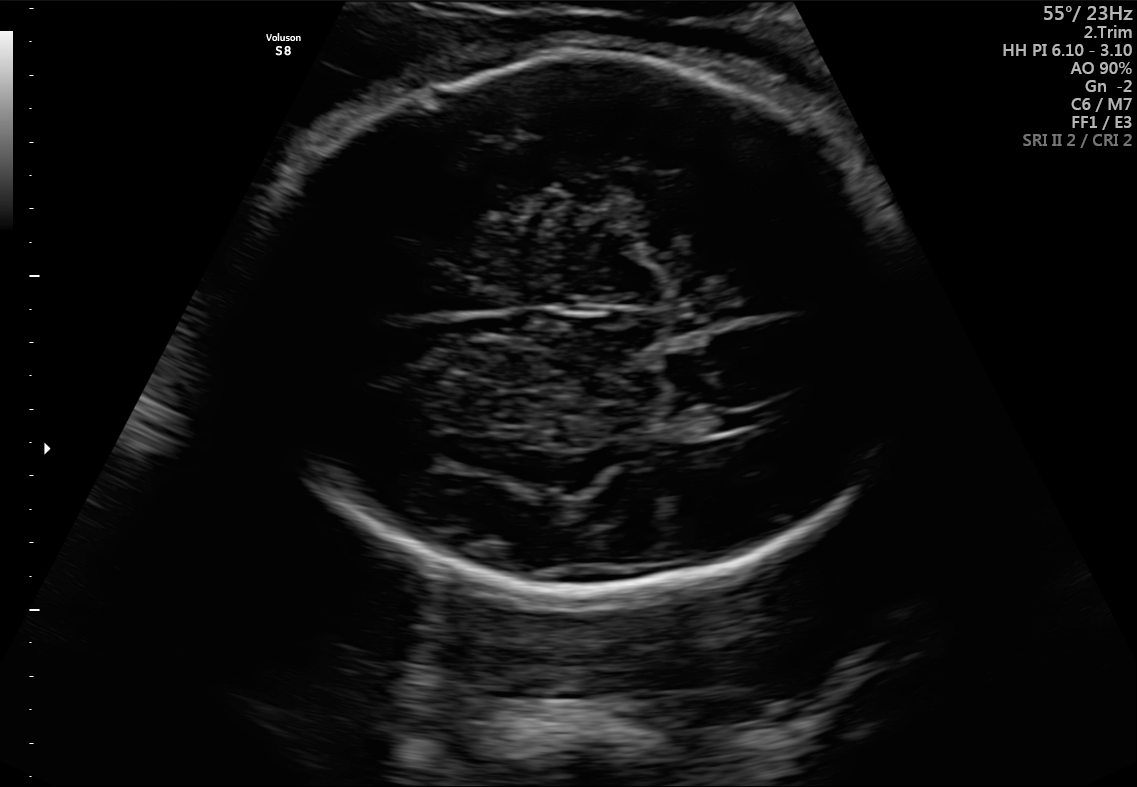
Fetal brain, trans-ventricular plane. Where is the fetal head?

Head bounding box: [251,48,916,599]